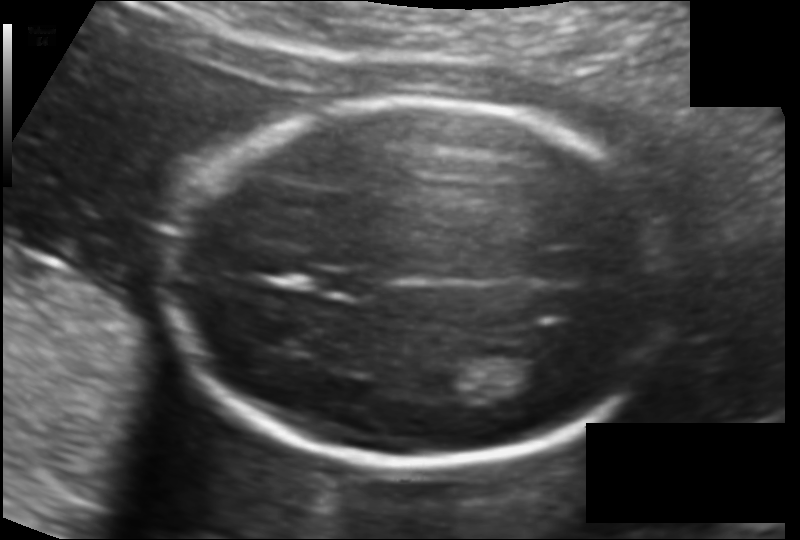
Fetal head ultrasound. Image width: 97.1 mm. Locate the fetal head and, if visible, the cavum septum pellucidum (CSP) and lateral ventricle (LV). Give bounding boxes as [x1,y1,x2,y2].

Head: [162,100,673,466]
CSP: [312,267,373,298]
Lateral ventricle: [497,346,562,399]